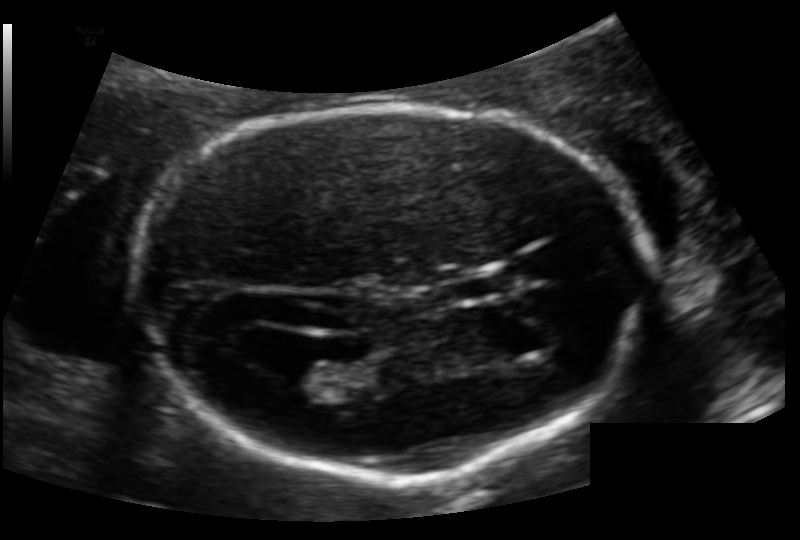
Fetal head ultrasound. Image width: 99.1 mm. Locate the lateral ventricle.

Lateral ventricle: [269,350,337,393]